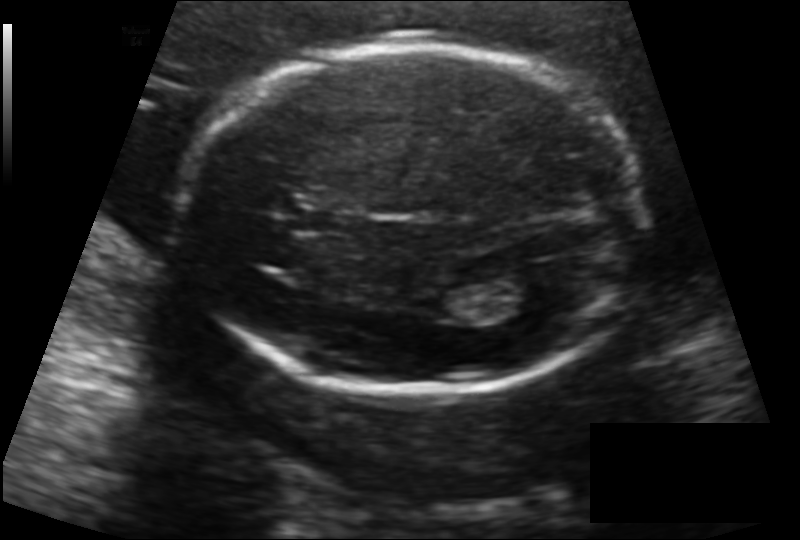
What is the fetal head circumference? Image width is 113.3 mm.

186.5 mm